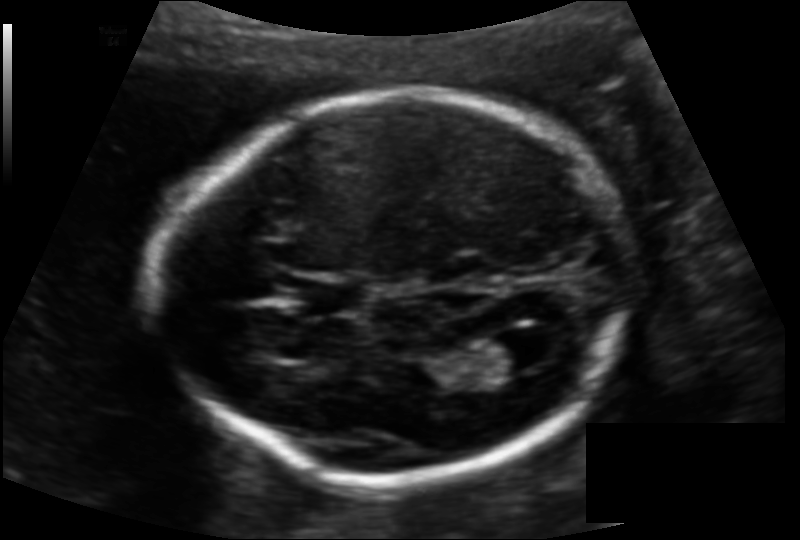
Fetal head ultrasound. Image width: 102.7 mm. Where is the fetal head?

Head bounding box: [163,95,631,480]